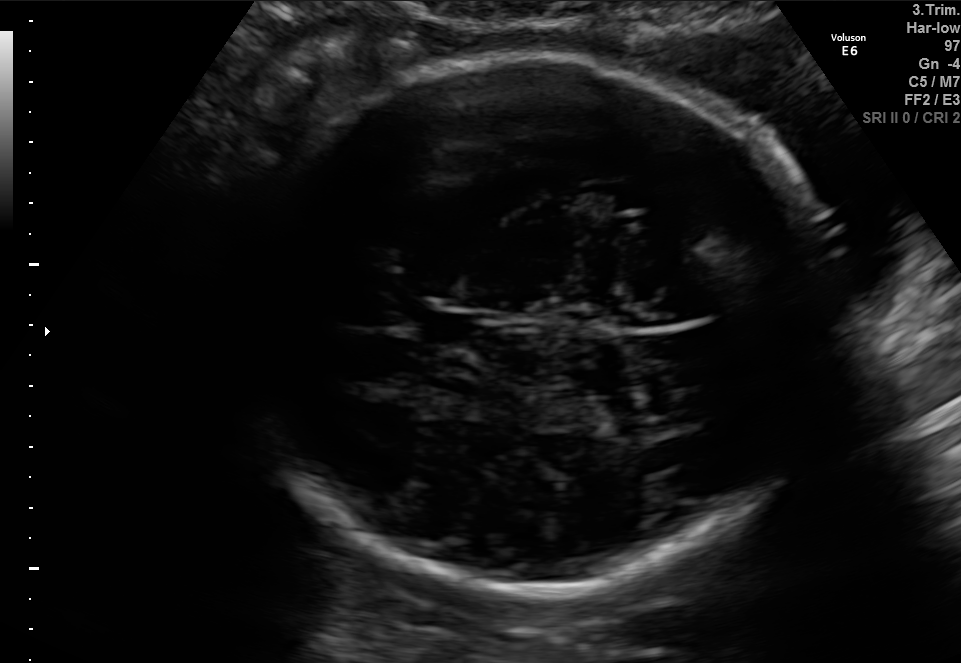
This is a 2D ultrasound frame. Does it show fetal abdomen, fetal brain, fetal femur, fetal thorax, maternal cervix, or other? If it's fetal brain and one of the three standard brain planes (trans-thalamic, trans-cerebellum, trans-ventricular), name which.

Fetal brain (trans-thalamic plane)